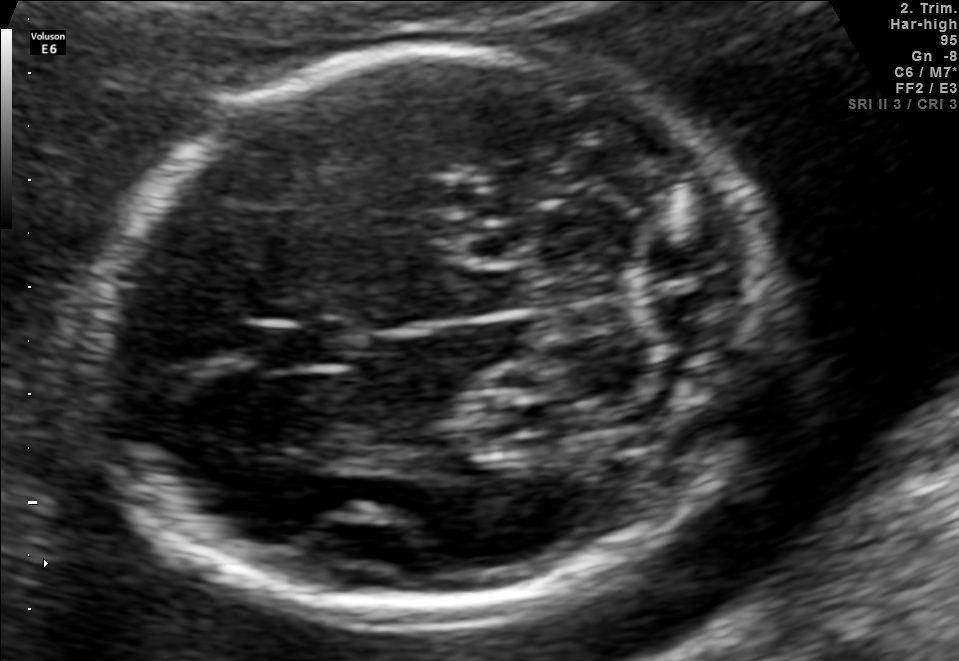
Fetal brain, trans-cerebellum plane. Where is the cavum septum pellucidum?

CSP bounding box: [253,320,354,370]